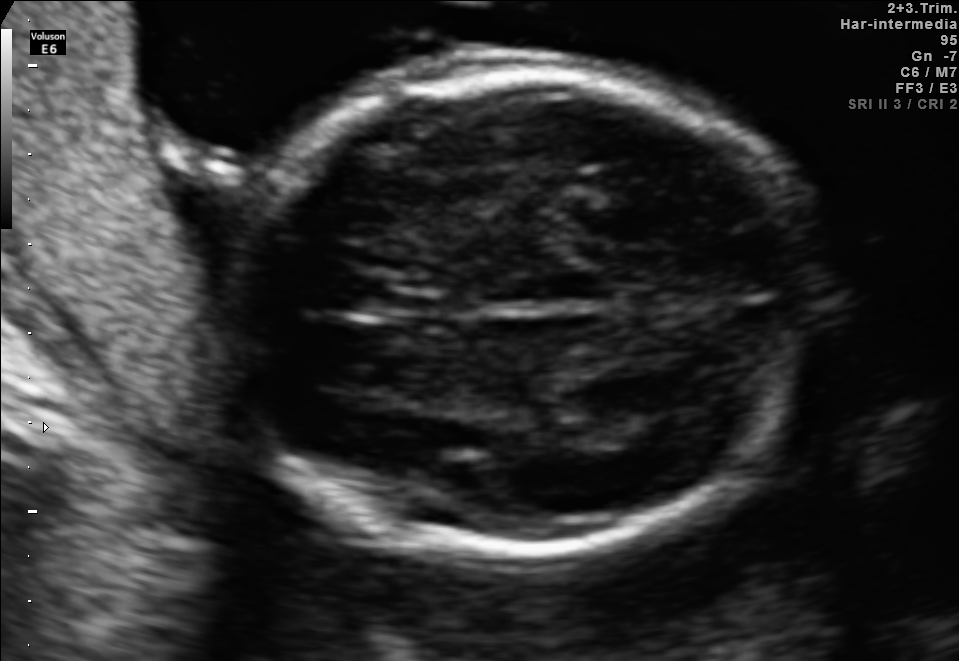
In this fetal brain, trans-thalamic plane, give bounding boxes for the head outline, cavum septum pellucidum (CSP), and lateral ventricle (LV), where visible.

Head: [209,74,800,555]